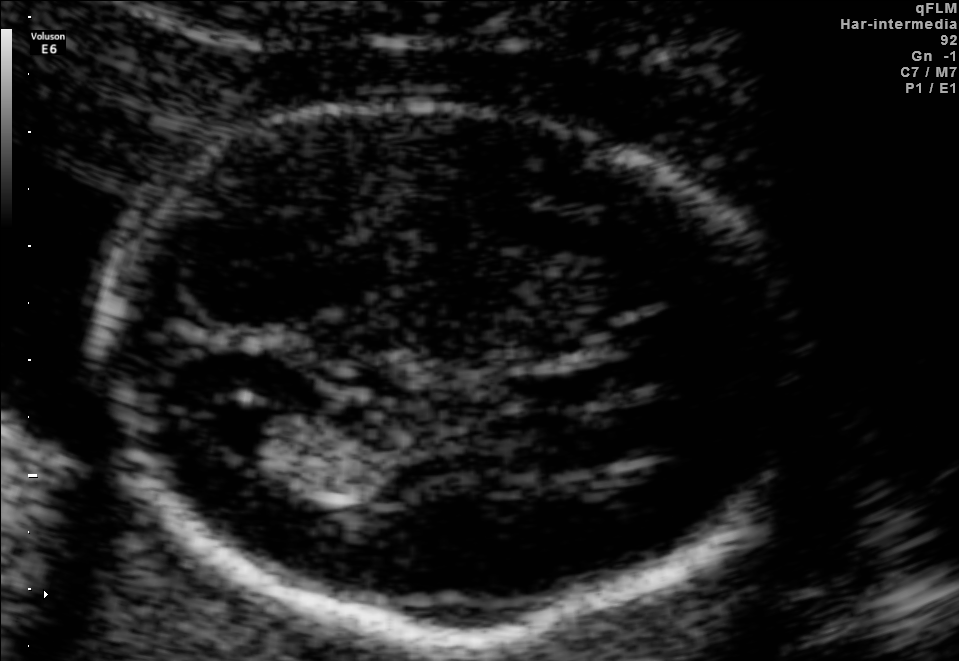
In this fetal brain, trans-ventricular plane, give the bounding box of the fetal head.

[83,92,806,649]